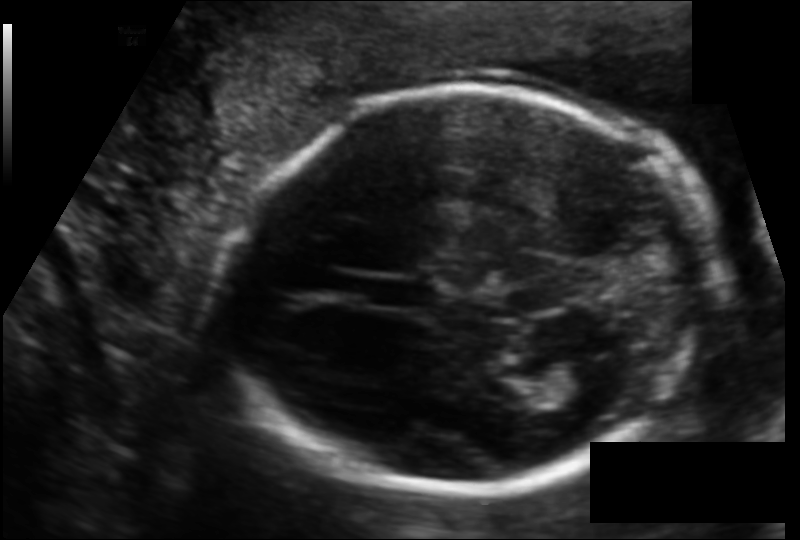
In this fetal head ultrasound, give the bounding box of the cavum septum pellucidum. Image width: 95.3 mm.

[370,277,434,308]